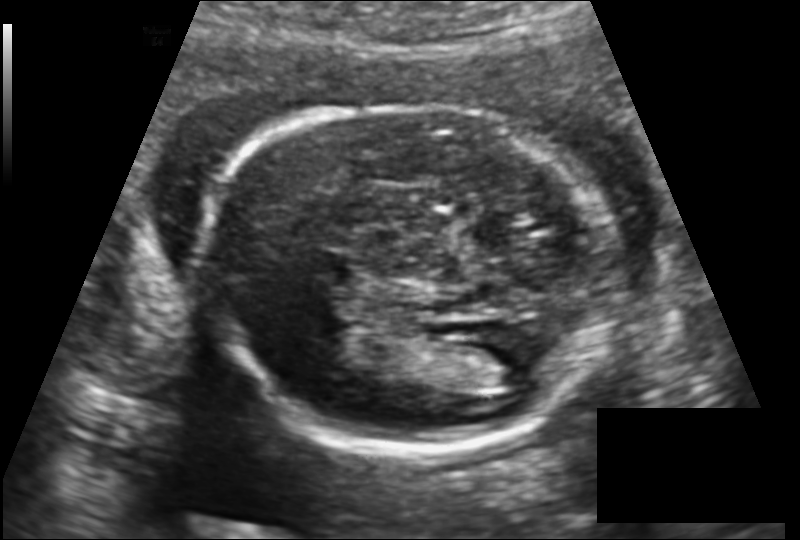
Fetal head ultrasound. Image width: 111.5 mm. Give [x1,y1,x2,y2] bounding boxes for each visible structure among: fetal head, CSP, LV.

Head: [204,105,616,452]